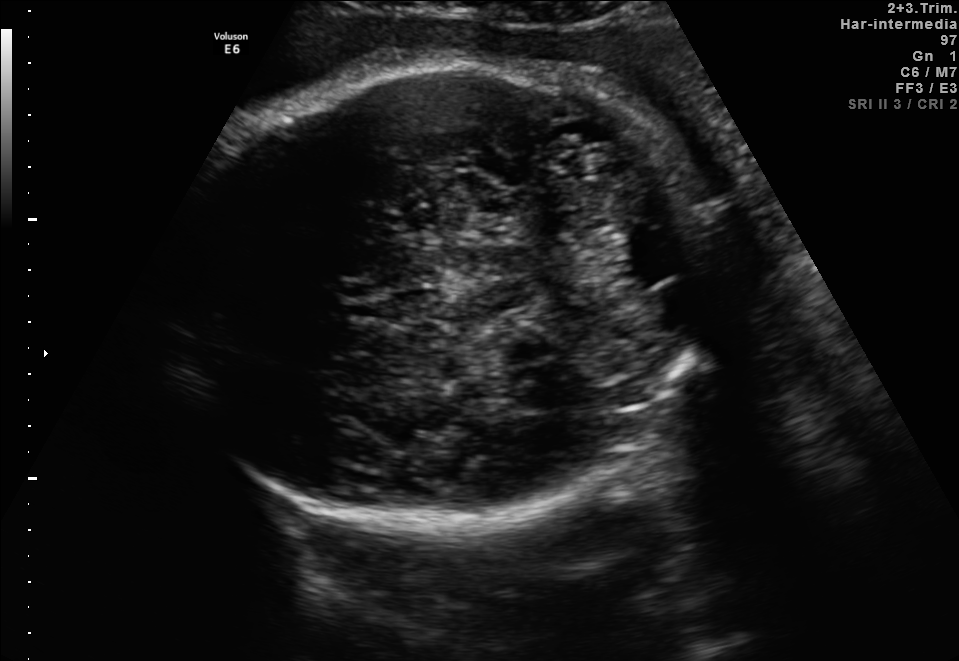
Identify the standard plane in this ultrasound image: fetal abdomen, fetal brain, fetal femur, fetal thorax, maternal cervix, or other. If it's fetal brain and one of the three standard brain planes (trans-thalamic, trans-cerebellum, trans-ventricular), name which.

Fetal brain (trans-cerebellum plane)